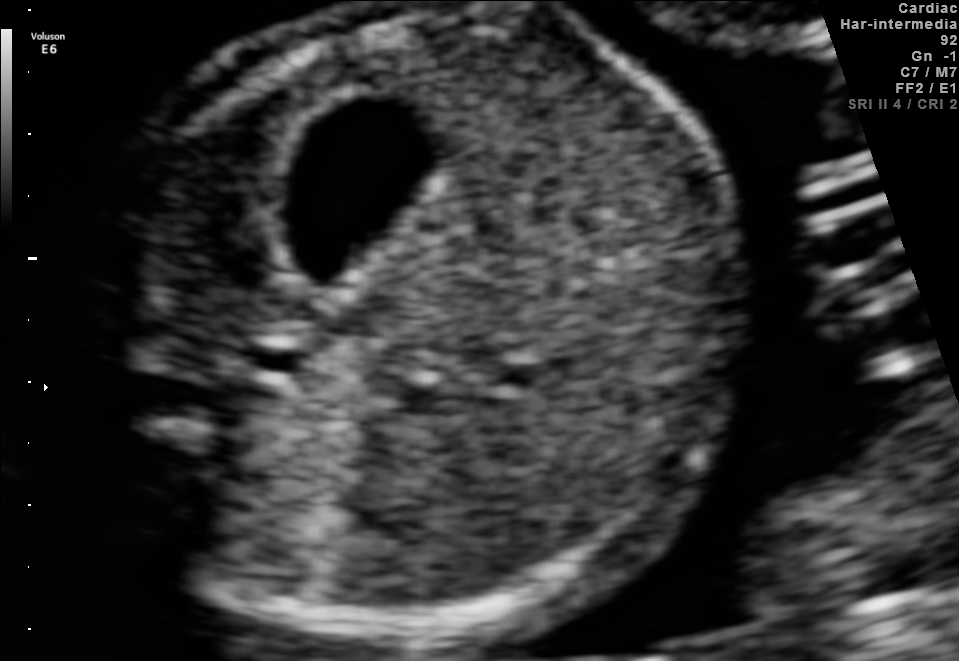
This is a 2D ultrasound frame. Does it show fetal abdomen, fetal brain, fetal femur, fetal thorax, maternal cervix, or other? If it's fetal brain and one of the three standard brain planes (trans-thalamic, trans-cerebellum, trans-ventricular), name which.

Fetal abdomen